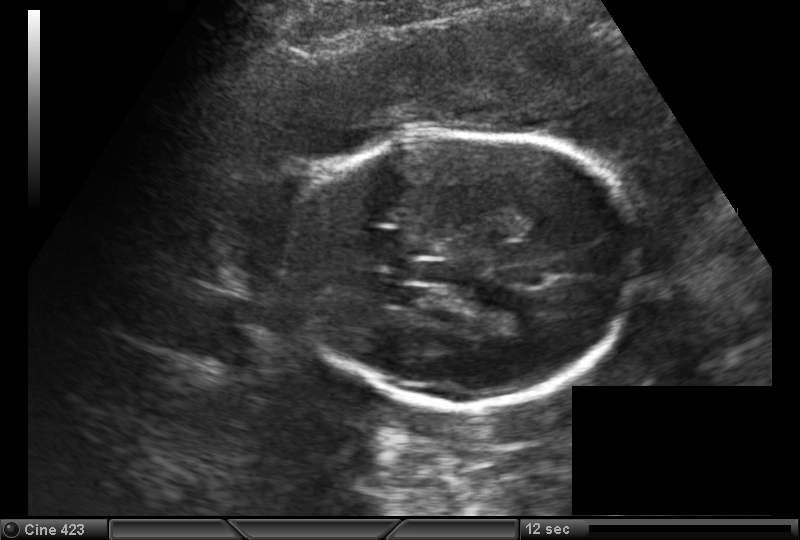
Measure the fetal head circumference shown in this ultrasound image. Image width: 138.2 mm.

Head circumference: 177.0 mm.